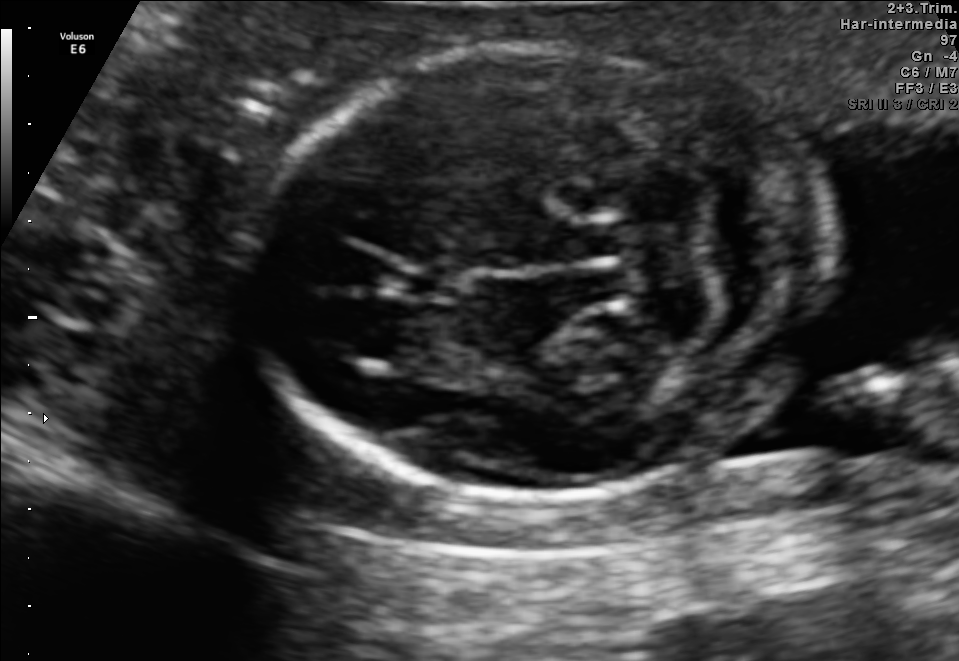
This is a 2D ultrasound frame. Does it show fetal abdomen, fetal brain, fetal femur, fetal thorax, maternal cervix, or other? If it's fetal brain and one of the three standard brain planes (trans-thalamic, trans-cerebellum, trans-ventricular), name which.

Fetal brain (trans-cerebellum plane)